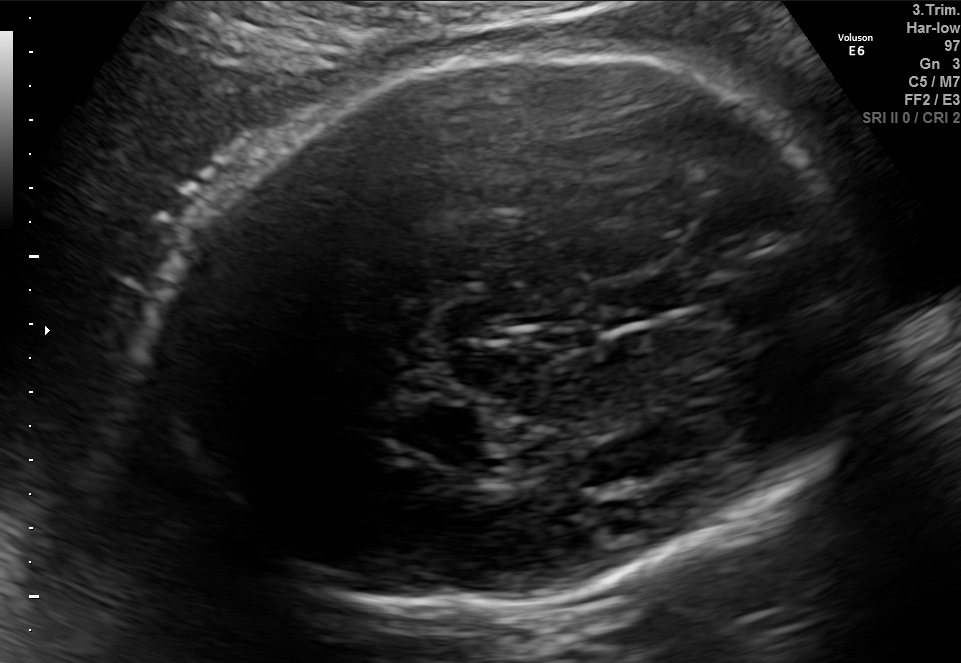
Fetal brain, trans-thalamic plane. Where is the cavum septum pellucidum?

CSP bounding box: [589,267,693,332]